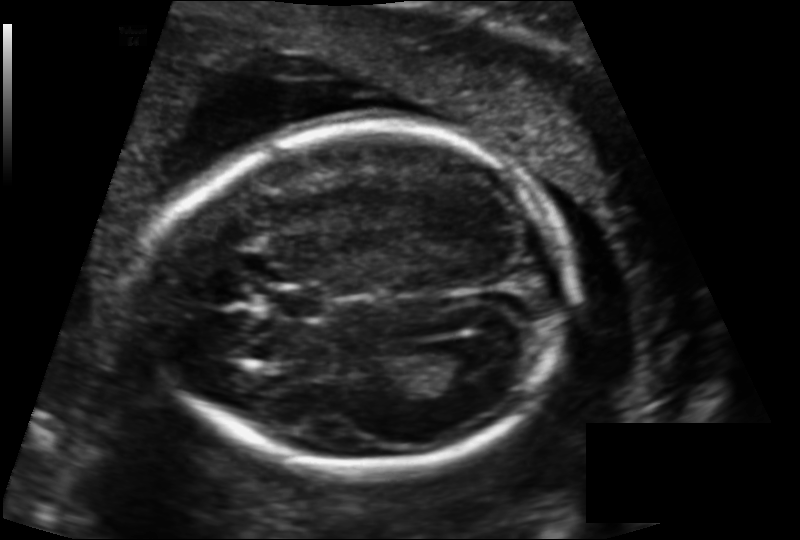
Fetal head ultrasound. Image width: 109.5 mm. Where is the cavum septum pellucidum?

CSP bounding box: [271,289,324,316]